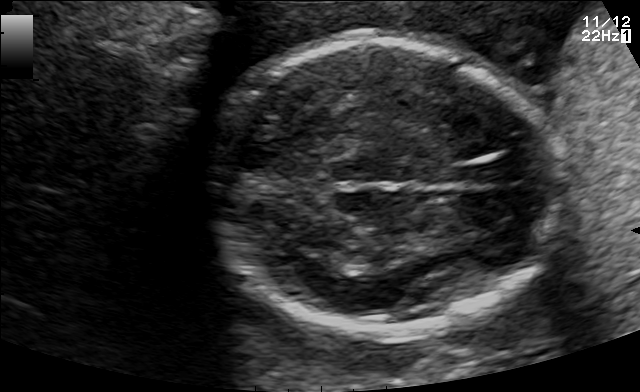
Fetal brain, trans-thalamic plane. Locate the fetal head.

Head: [212,38,568,337]